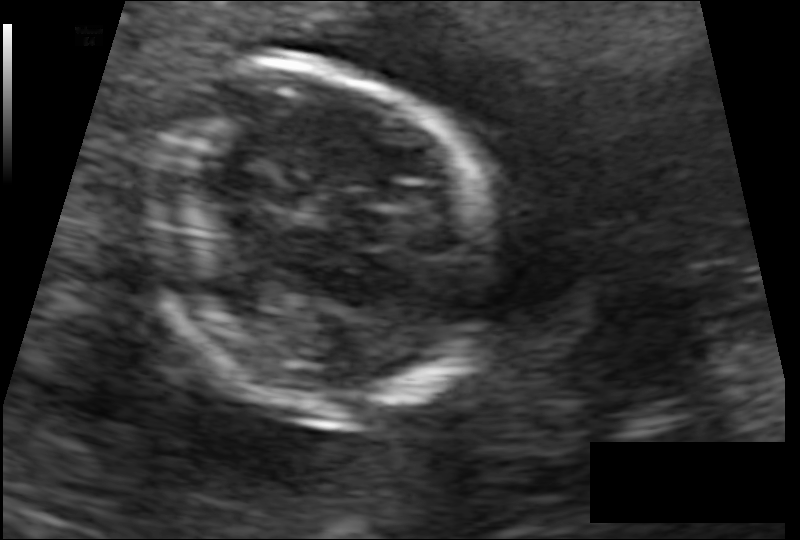
Measure the fetal head circumference shown in this ultrasound image. Image width: 73.2 mm.

Head circumference: 104.7 mm.